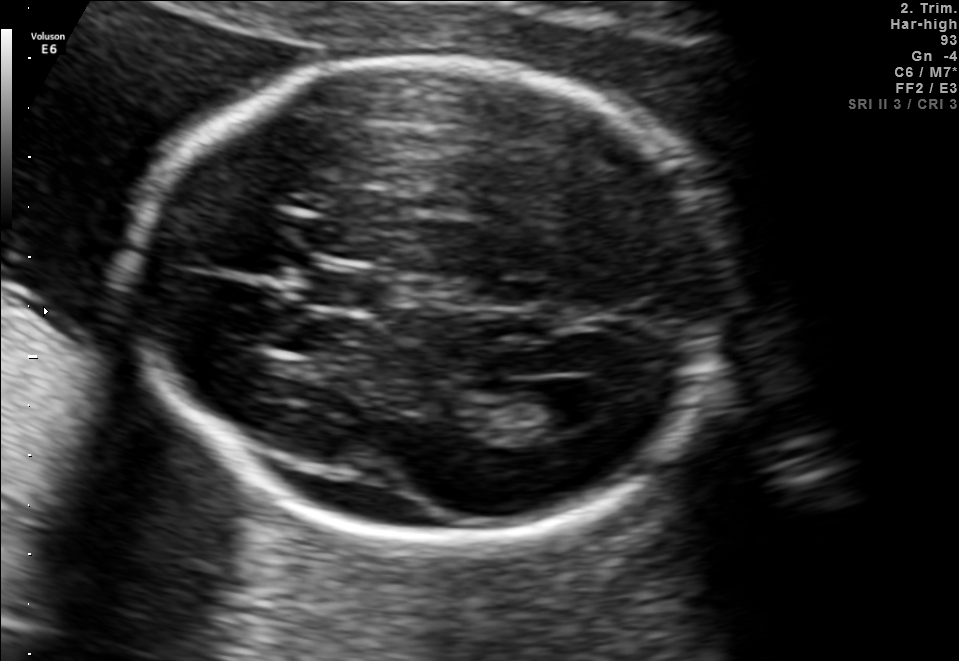
Fetal brain, trans-ventricular plane. Locate the cavum septum pellucidum.

CSP: [299,267,377,311]